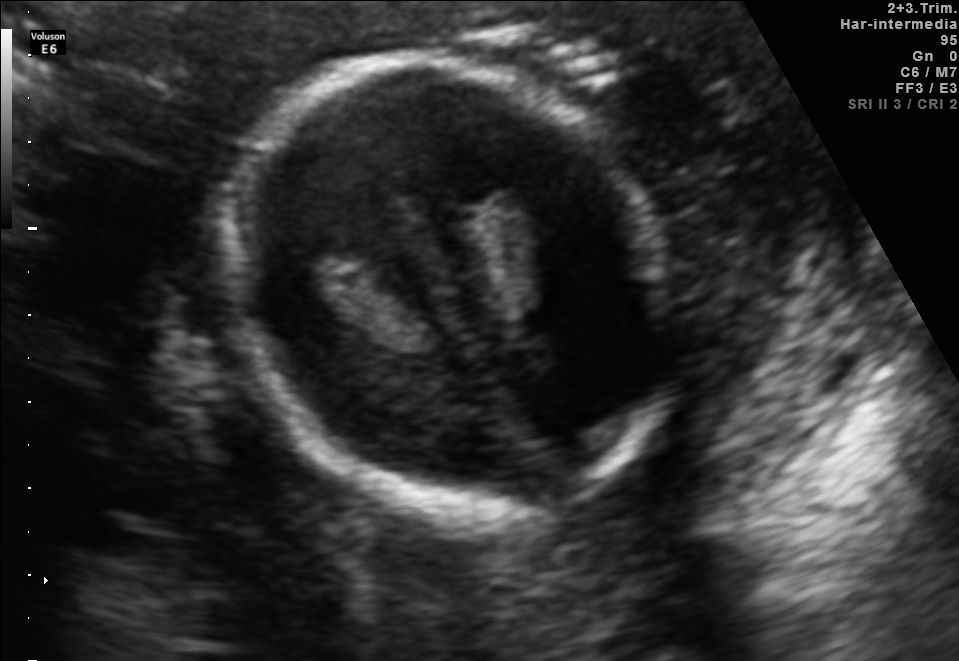
Which standard ultrasound plane is shown: fetal abdomen, fetal brain, fetal femur, fetal thorax, maternal cervix, or other? If it's fetal brain and one of the three standard brain planes (trans-thalamic, trans-cerebellum, trans-ventricular), name which.

Fetal brain